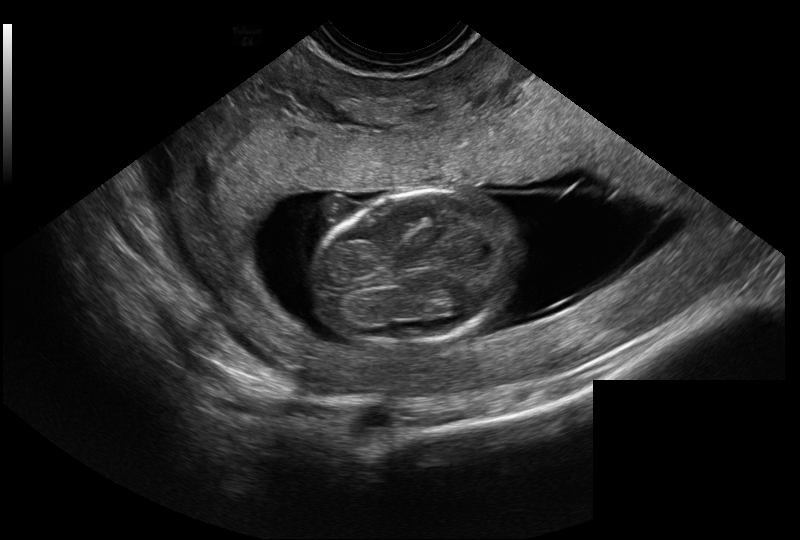
What is the fetal head circumference? Image width is 102.5 mm.

75.6 mm